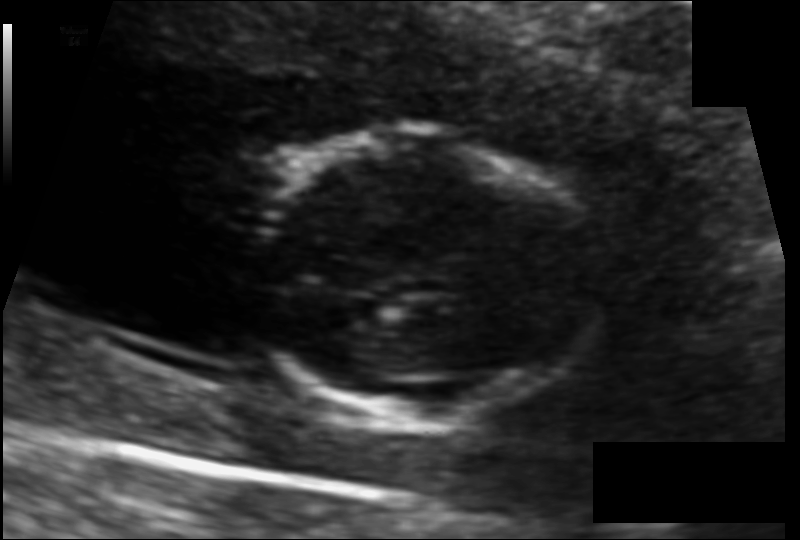
In this fetal head ultrasound, give the bounding box of the fetal head. Image width: 72.8 mm.

[249,138,606,418]